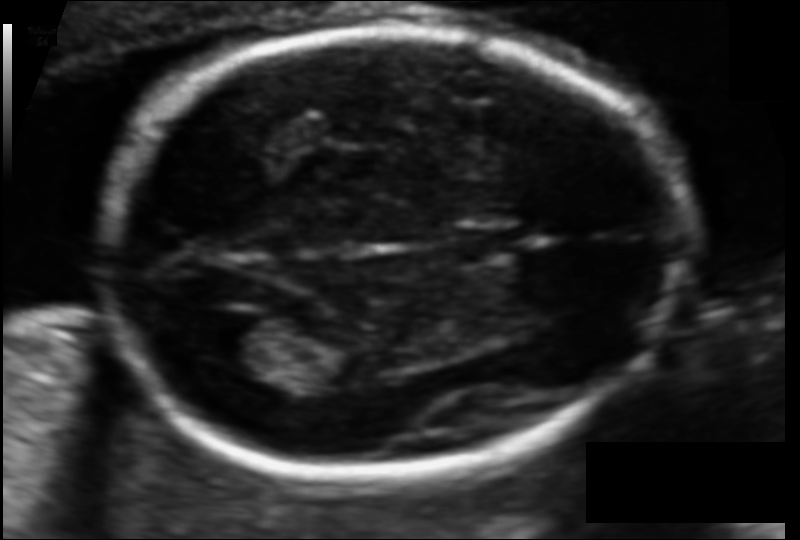
Fetal head ultrasound. Image width: 77.8 mm. Locate the cavum septum pellucidum.

CSP: [458,224,520,263]